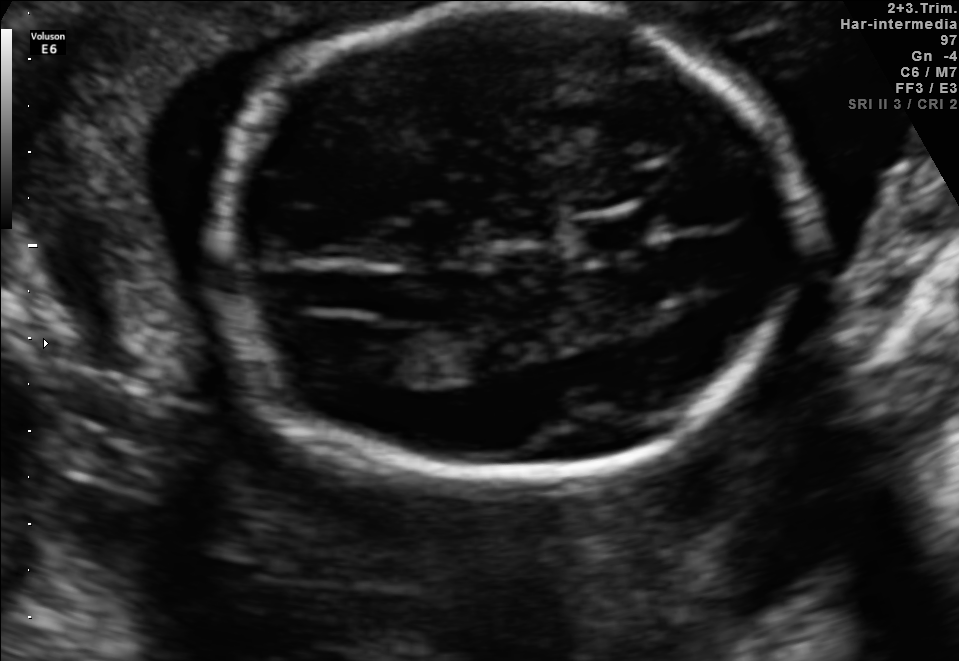
Fetal brain, trans-ventricular plane. Locate the lateral ventricle.

Lateral ventricle: [334,328,420,379]